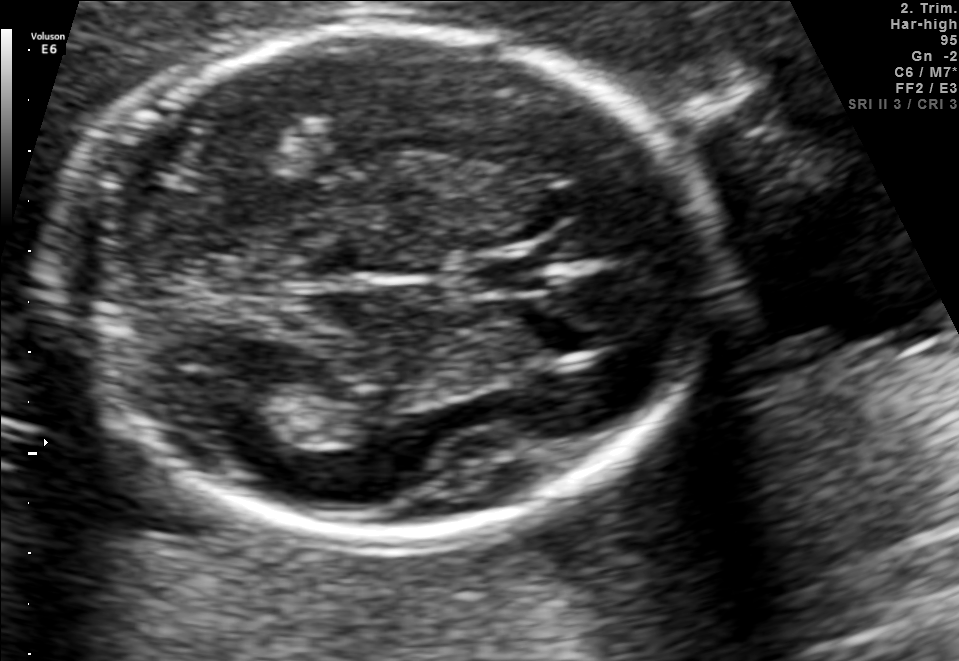
Fetal brain, trans-thalamic plane. Locate the lateral ventricle.

Lateral ventricle: [217,384,319,447]